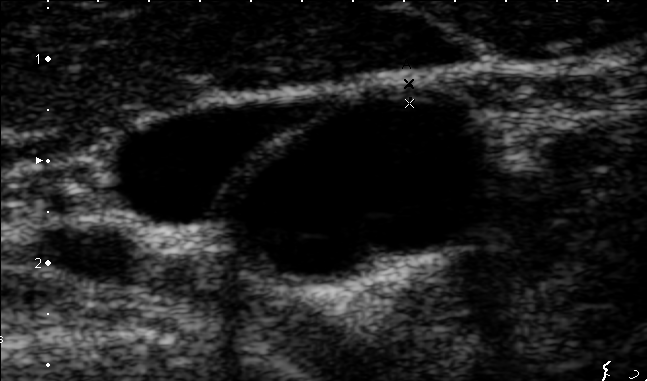
This is a 2D ultrasound frame. Does it show fetal abdomen, fetal brain, fetal femur, fetal thorax, maternal cervix, or other? If it's fetal brain and one of the three standard brain planes (trans-thalamic, trans-cerebellum, trans-ventricular), name which.

Other